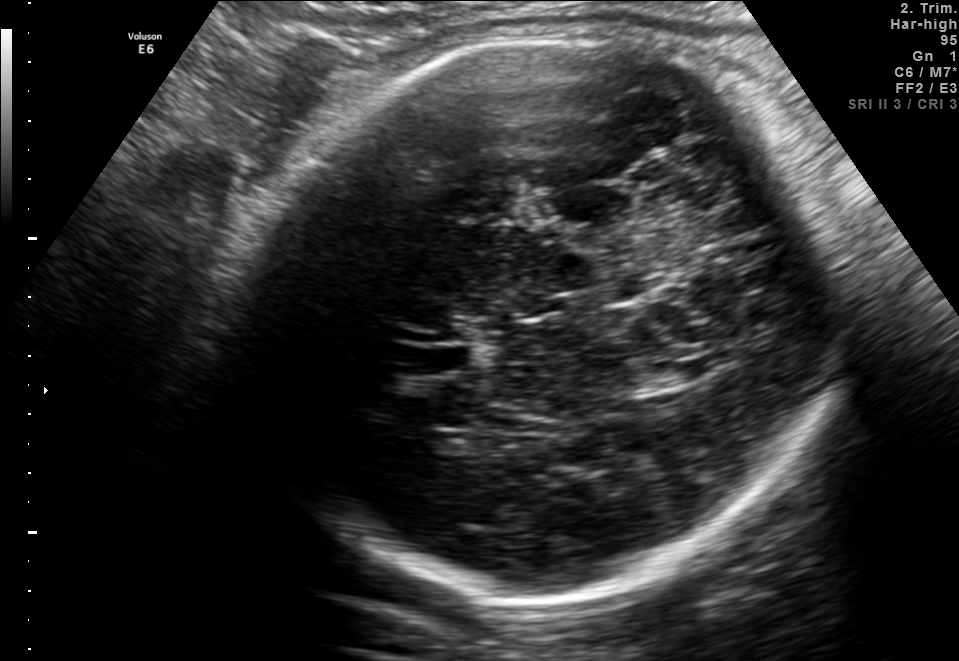
Which standard ultrasound plane is shown: fetal abdomen, fetal brain, fetal femur, fetal thorax, maternal cervix, or other? If it's fetal brain and one of the three standard brain planes (trans-thalamic, trans-cerebellum, trans-ventricular), name which.

Fetal brain (trans-thalamic plane)